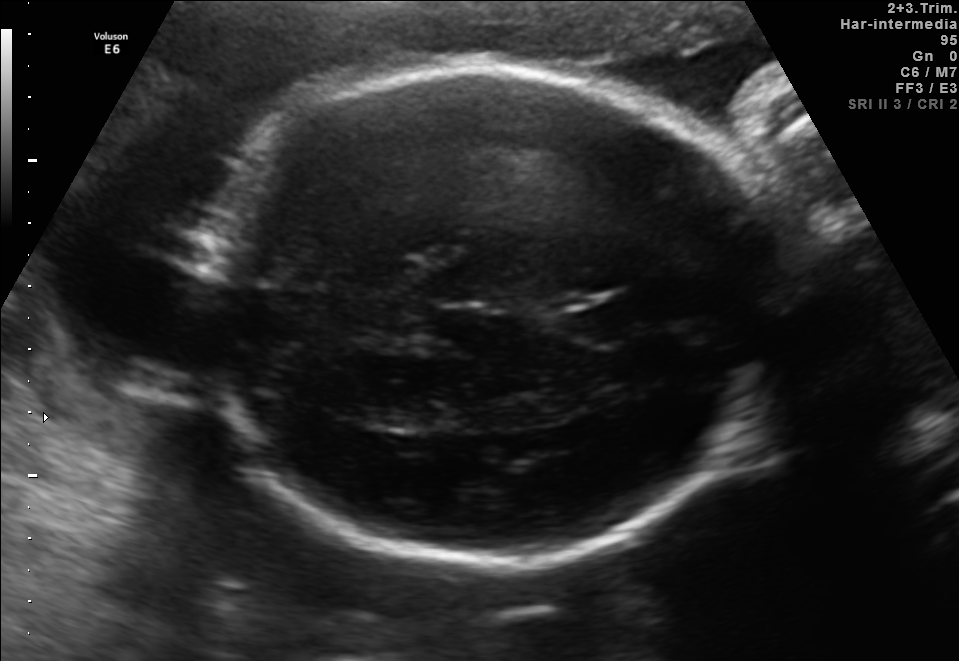
Fetal brain, trans-thalamic plane. Where is the fetal head?

Head bounding box: [191,68,786,561]